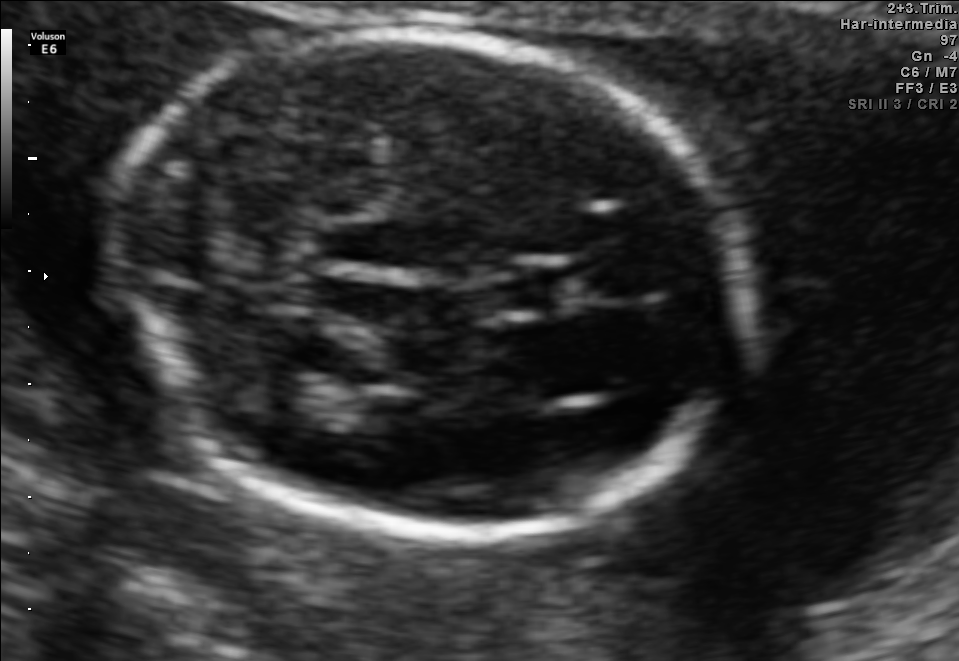
Fetal brain, trans-thalamic plane. Locate the lateral ventricle.

Lateral ventricle: [244,360,342,421]